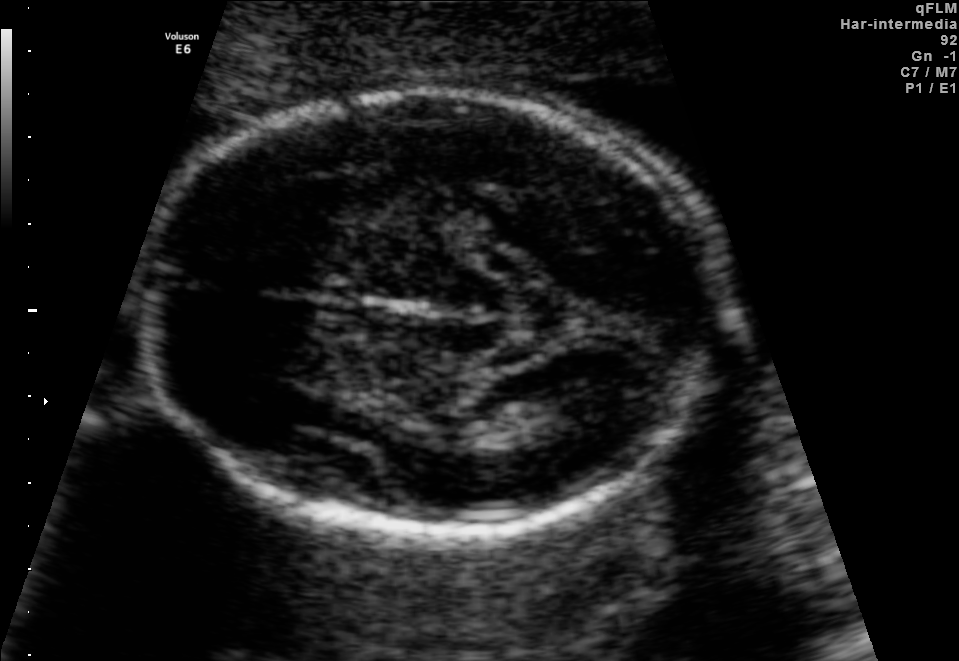
In this fetal brain, trans-thalamic plane, give bounding boxes for the head outline, cavum septum pellucidum (CSP), and lateral ventricle (LV), where visible.

Head: [144,91,715,528]
Lateral ventricle: [521,371,625,446]